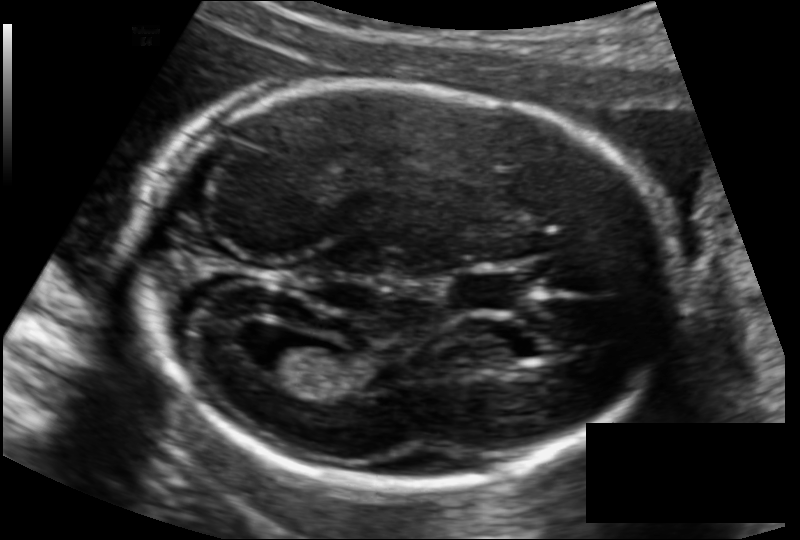
Estimate the fetal head circumference from this 2D ultrasound.

Head circumference: 185.4 mm (image width 97.7 mm).